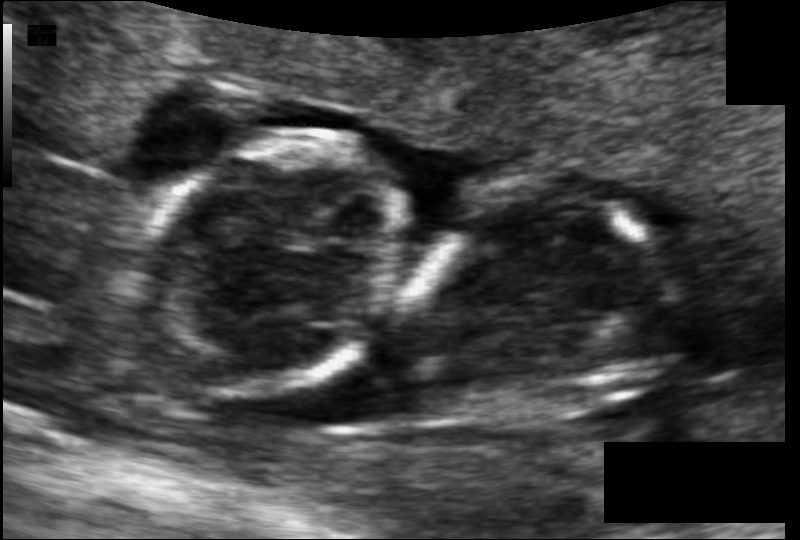
Fetal head ultrasound. Image width: 68.1 mm. Locate the fetal head.

Head: [138,140,401,392]